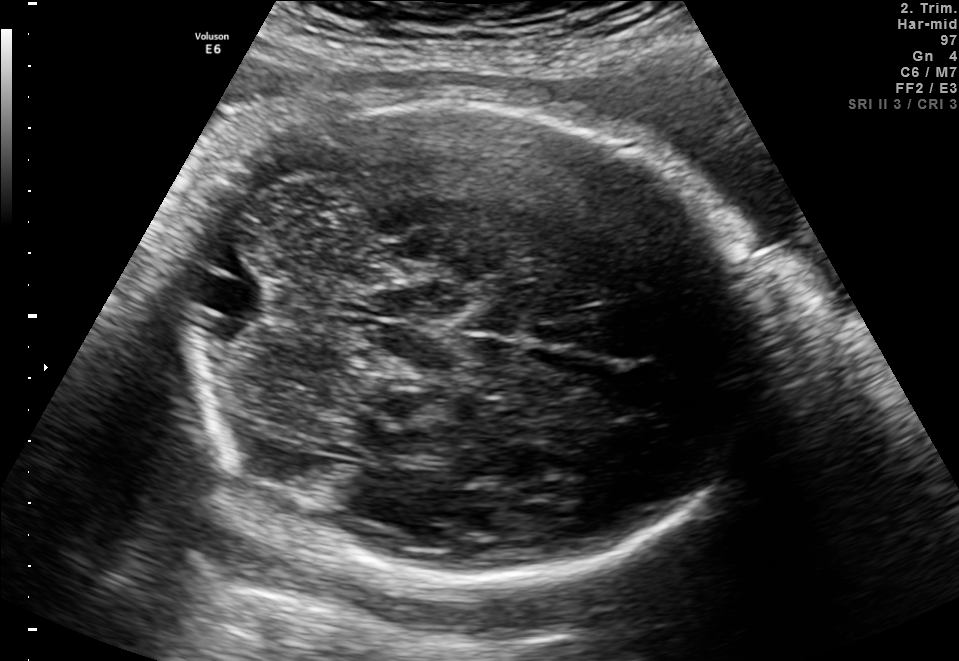
Fetal brain, trans-cerebellum plane. Locate the fetal head and, if visible, the cavum septum pellucidum (CSP) and lateral ventricle (LV). Give bounding boxes as [x1,y1,x2,y2].

Head: [167,98,762,575]